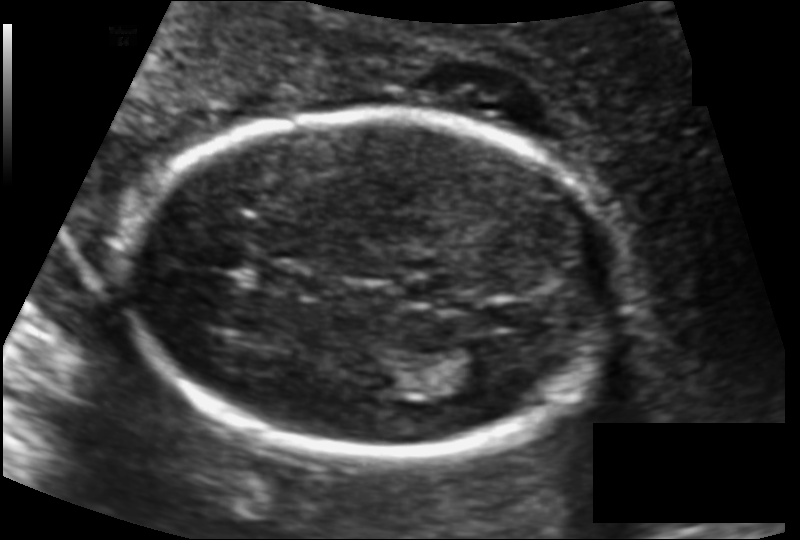
Measure the fetal head circumference shown in this ultrasound image. Image width: 93.7 mm.

Head circumference: 160.6 mm.